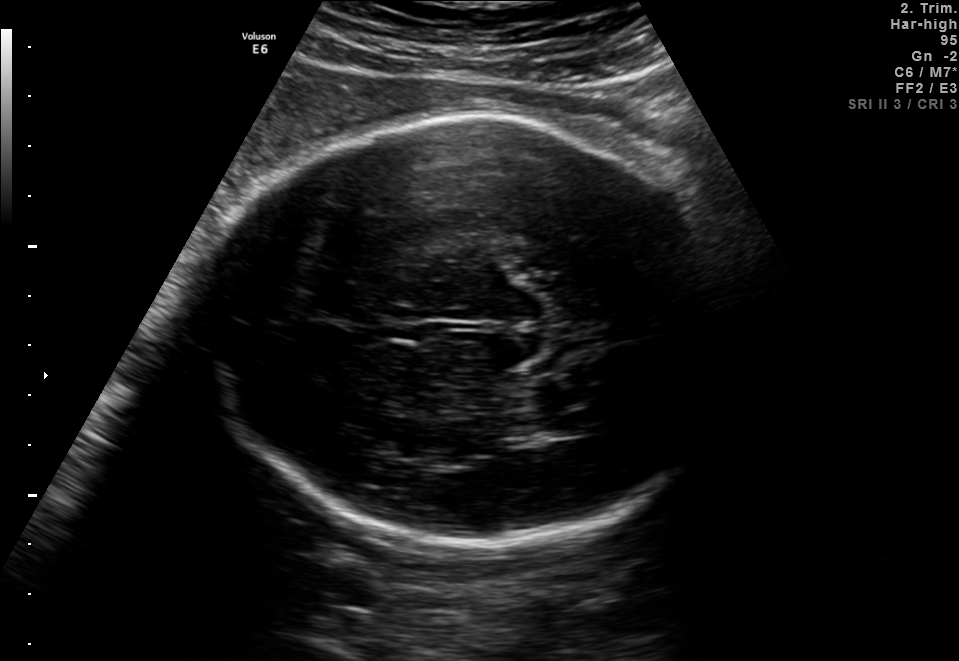
Which standard ultrasound plane is shown: fetal abdomen, fetal brain, fetal femur, fetal thorax, maternal cervix, or other? If it's fetal brain and one of the three standard brain planes (trans-thalamic, trans-cerebellum, trans-ventricular), name which.

Fetal brain (trans-thalamic plane)